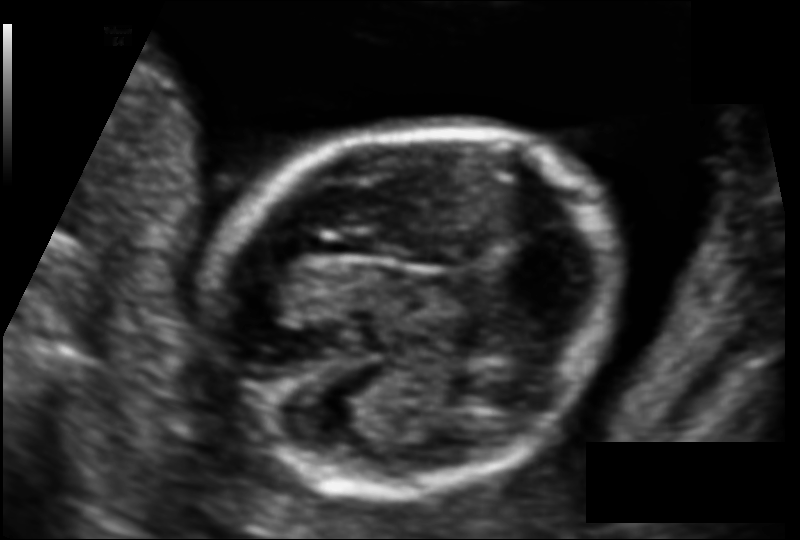
Fetal head ultrasound. Image width: 79.2 mm. Give [x1,y1,x2,y2] bounding boxes for each visible structure among: fetal head, CSP, LV.

Head: [206,124,621,491]